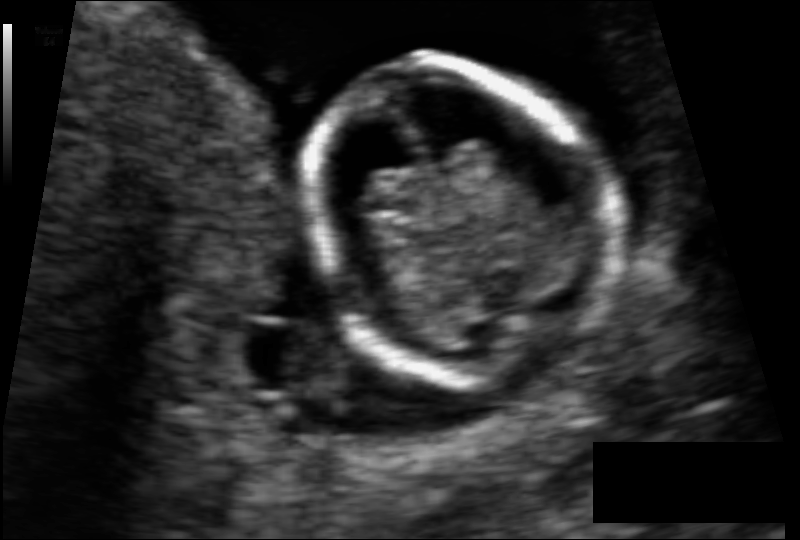
Estimate the fetal head circumference from this 2D ultrasound. Image width: 58.7 mm.

Head circumference: 76.6 mm.